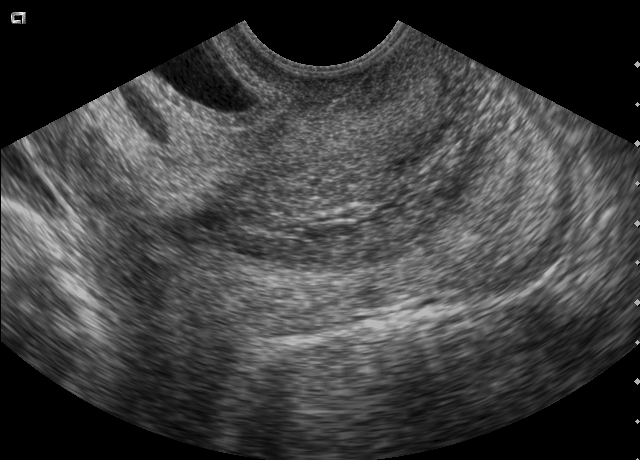
Identify the standard plane in this ultrasound image: fetal abdomen, fetal brain, fetal femur, fetal thorax, maternal cervix, or other. If it's fetal brain and one of the three standard brain planes (trans-thalamic, trans-cerebellum, trans-ventricular), name which.

Maternal cervix